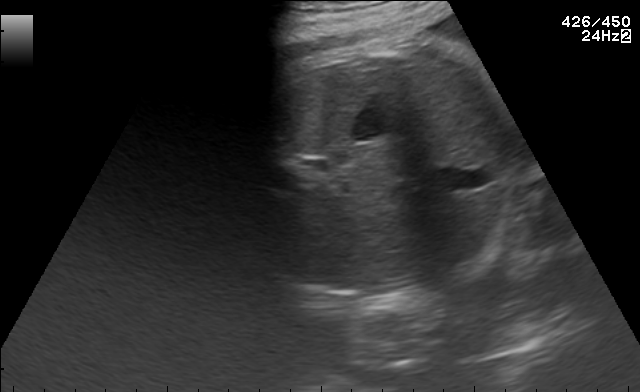
Identify the standard plane in this ultrasound image: fetal abdomen, fetal brain, fetal femur, fetal thorax, maternal cervix, or other. If it's fetal brain and one of the three standard brain planes (trans-thalamic, trans-cerebellum, trans-ventricular), name which.

Fetal abdomen